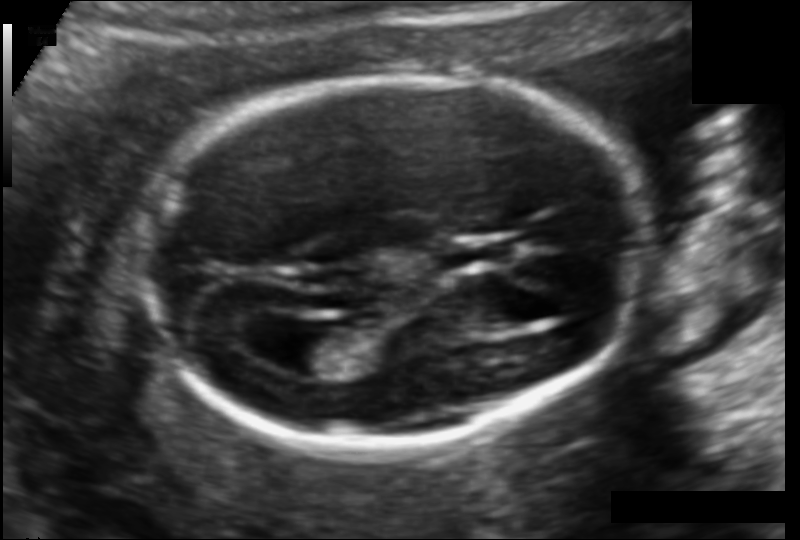
Fetal head ultrasound. Image width: 91.5 mm. Give [x1,y1,x2,y2] bounding boxes for each visible structure among: fetal head, CSP, LV.

Head: [135,75,647,445]
CSP: [443,234,512,272]
Lateral ventricle: [265,323,341,380]